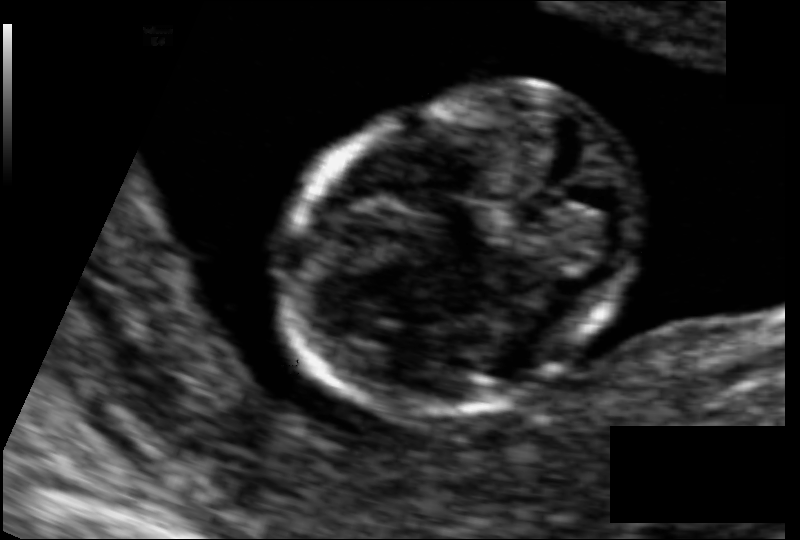
Fetal head ultrasound. Image width: 52.4 mm. Where is the fetal head?

Head bounding box: [286,91,644,415]